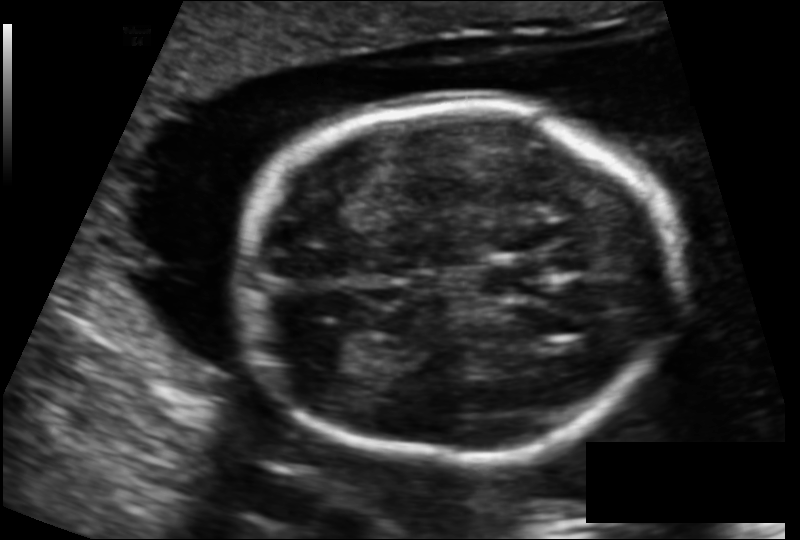
In this fetal head ultrasound, give the bounding box of the lateral ventricle. Image width: 104.4 mm.

[294,319,388,377]